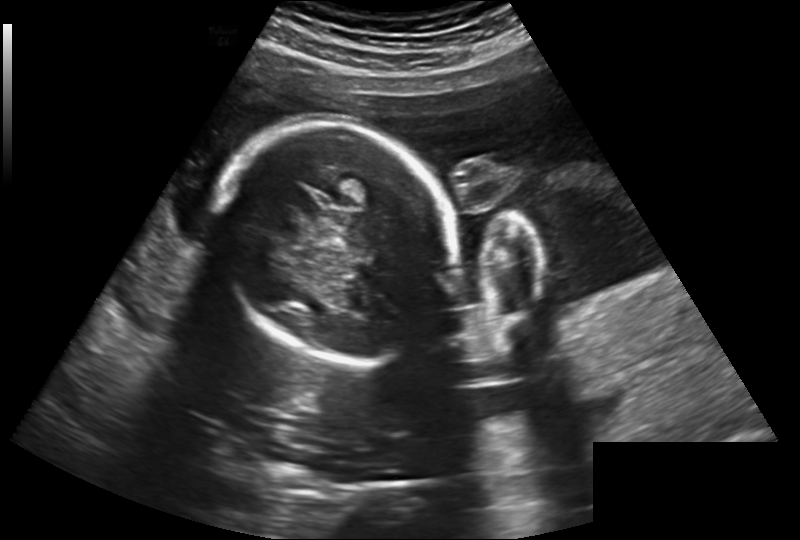
Measure the fetal head circumference shown in this ultrasound image. Image width: 208.4 mm.

Head circumference: 206.9 mm.